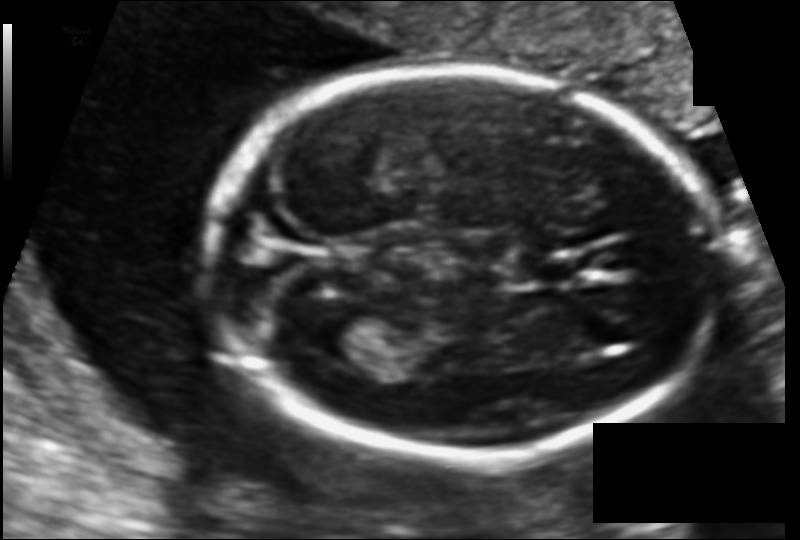
Measure the fetal head circumference shown in this ultrasound image. Image width: 86.7 mm.

Head circumference: 155.8 mm.